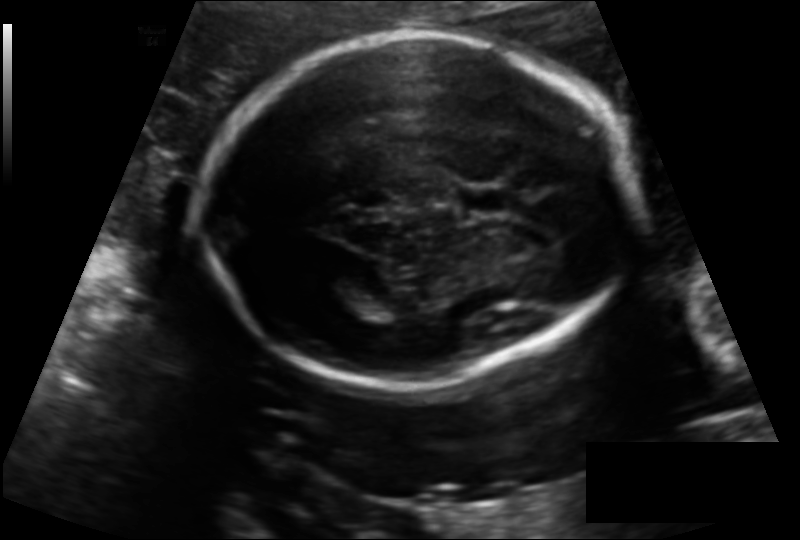
Fetal head ultrasound. Image width: 111.5 mm. Where is the cavum septum pellucidum?

CSP bounding box: [456,183,514,218]